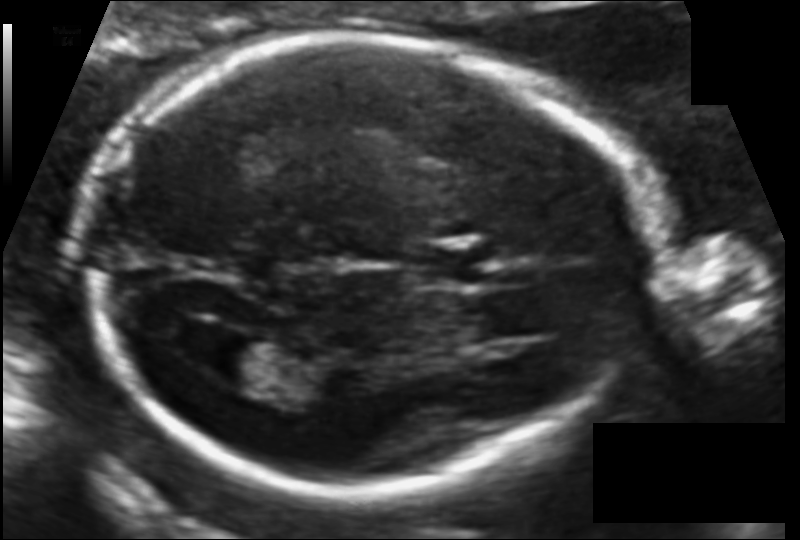
Estimate the fetal head circumference from this 2D ultrasound.

Head circumference: 179.0 mm (image width 87.0 mm).